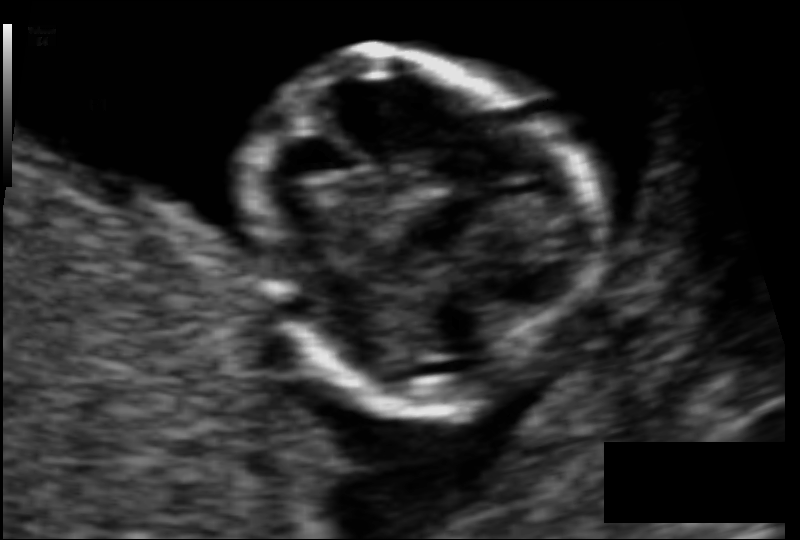
Measure the fetal head circumference shown in this ultrasound image. Image width: 54.6 mm.

Head circumference: 75.8 mm.